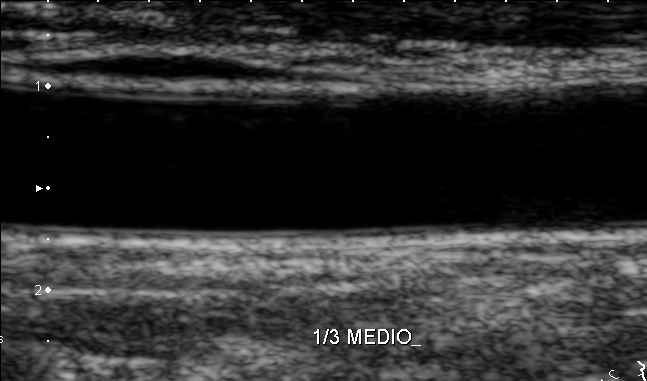
Identify the standard plane in this ultrasound image: fetal abdomen, fetal brain, fetal femur, fetal thorax, maternal cervix, or other. If it's fetal brain and one of the three standard brain planes (trans-thalamic, trans-cerebellum, trans-ventricular), name which.

Other